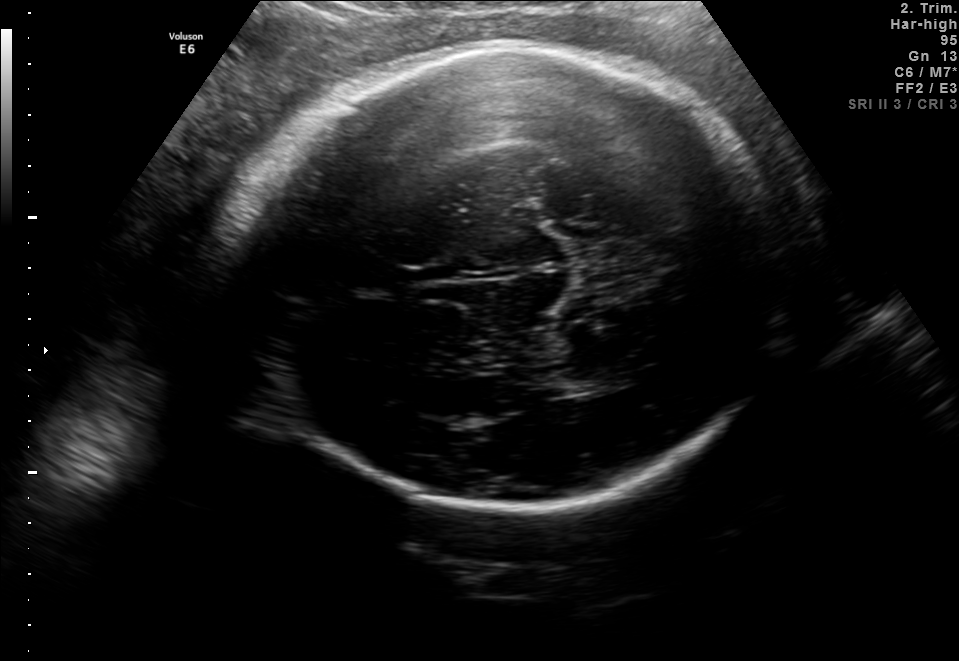
Fetal brain, trans-thalamic plane. Locate the fetal head and, if visible, the cavum septum pellucidum (CSP) and lateral ventricle (LV). Give bounding boxes as [x1,y1,x2,y2].

Head: [224,46,785,511]